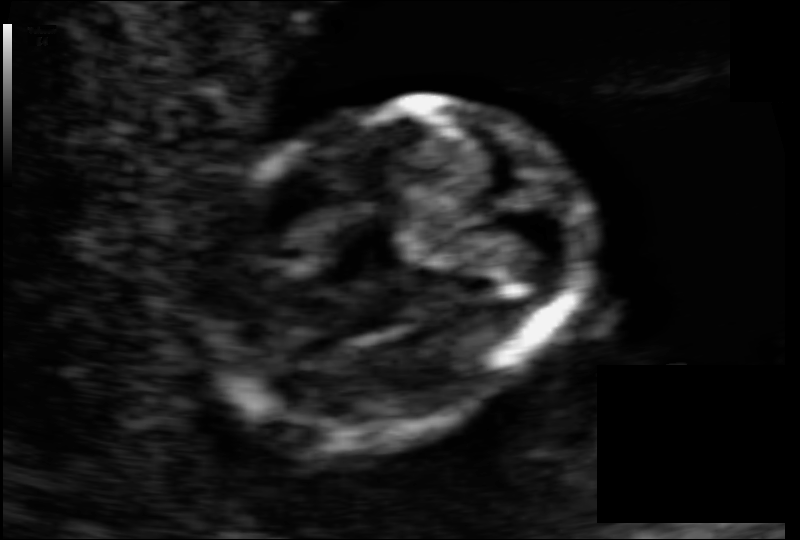
Fetal head ultrasound. Image width: 55.0 mm. Locate the fetal head and, if visible, the cavum septum pellucidum (CSP) and lateral ventricle (LV). Give bounding boxes as [x1,y1,x2,y2].

Head: [206,101,582,444]